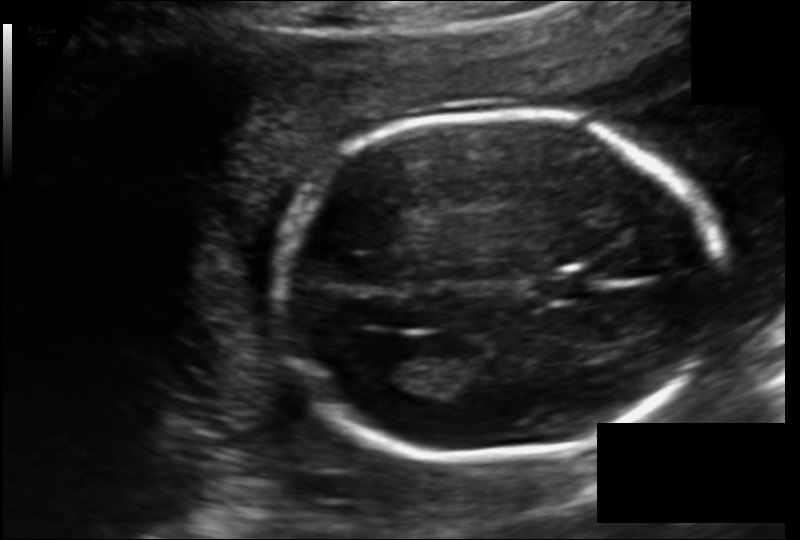
Fetal head ultrasound. Image width: 107.8 mm. Locate the cavum septum pellucidum.

CSP: [534,268,592,307]